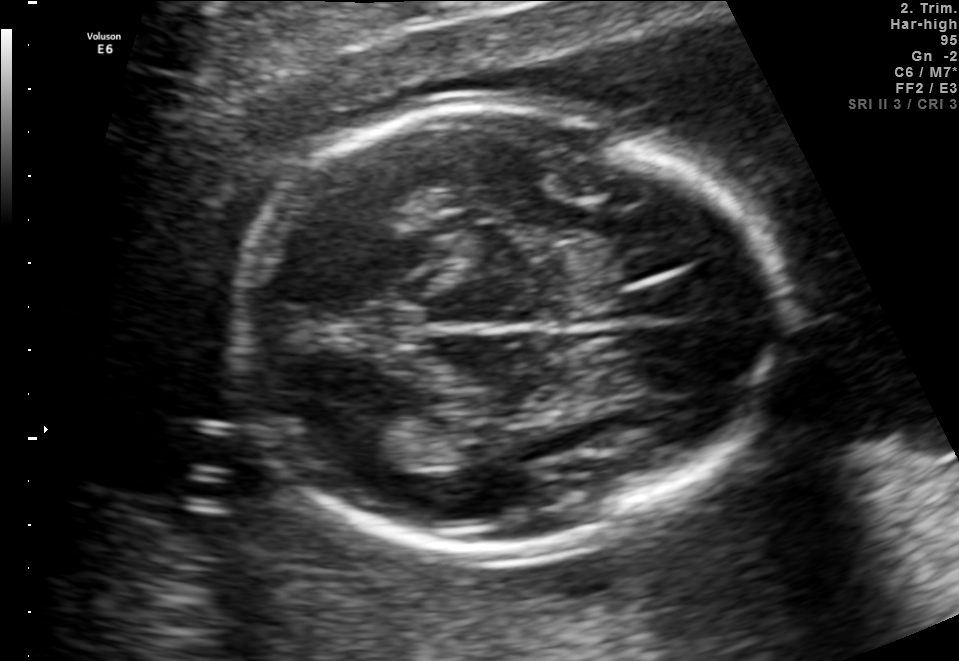
This is a 2D ultrasound frame. Does it show fetal abdomen, fetal brain, fetal femur, fetal thorax, maternal cervix, or other? If it's fetal brain and one of the three standard brain planes (trans-thalamic, trans-cerebellum, trans-ventricular), name which.

Fetal brain (trans-thalamic plane)